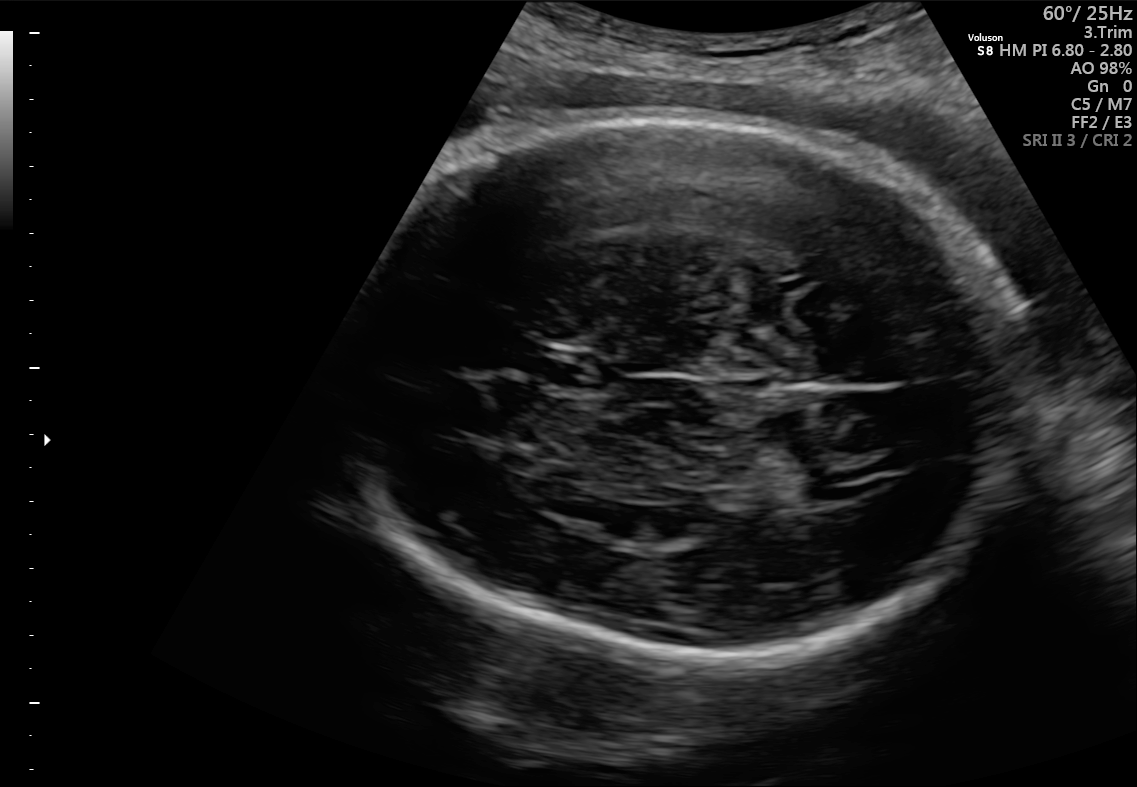
In this fetal brain, trans-thalamic plane, give the bounding box of the fetal head.

[340,117,1029,663]